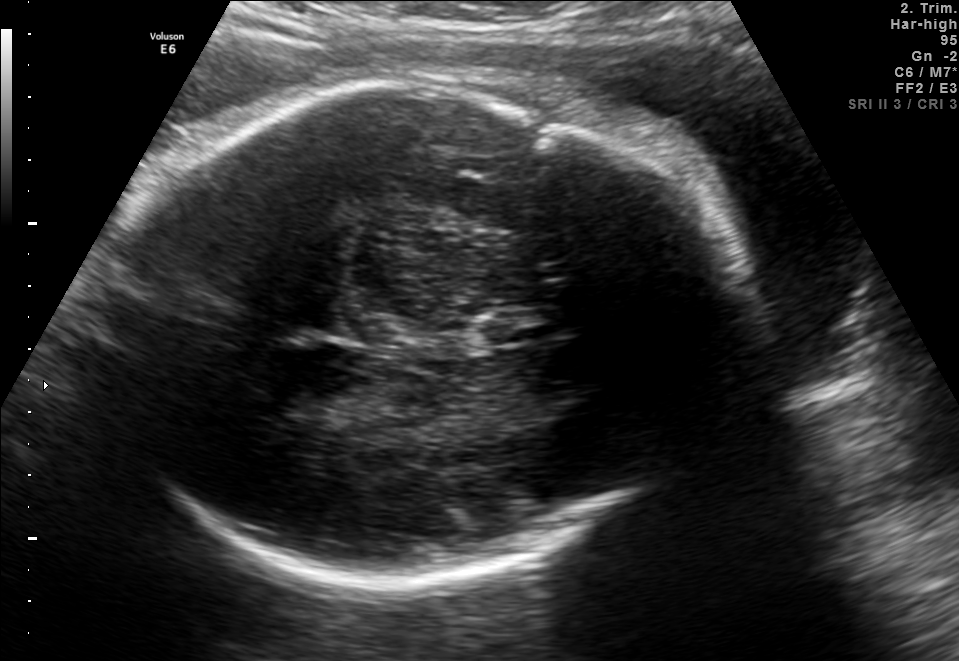
Classify this ultrasound image as one of these — fetal abdomen, fetal brain, fetal femur, fetal thorax, maternal cervix, or other. If it's fetal brain and one of the three standard brain planes (trans-thalamic, trans-cerebellum, trans-ventricular), name which.

Fetal brain (trans-thalamic plane)